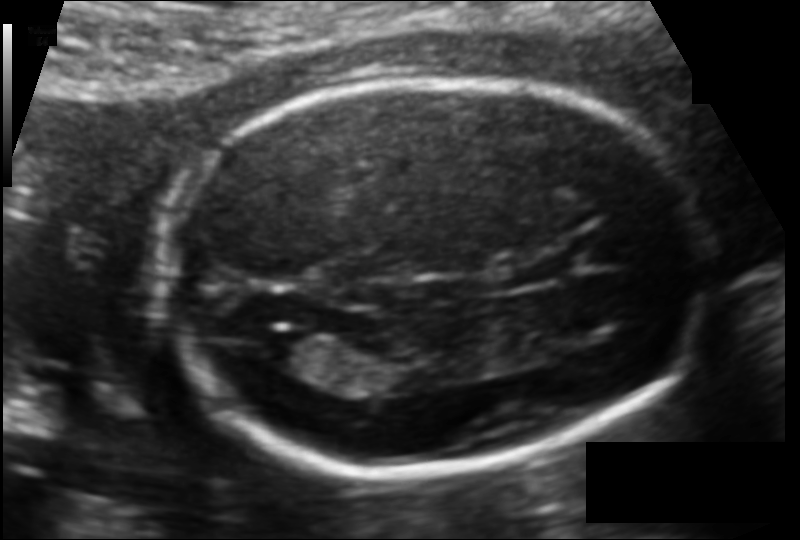
Fetal head ultrasound. Image width: 87.1 mm. Locate the cavum septum pellucidum.

CSP: [513,254,564,287]